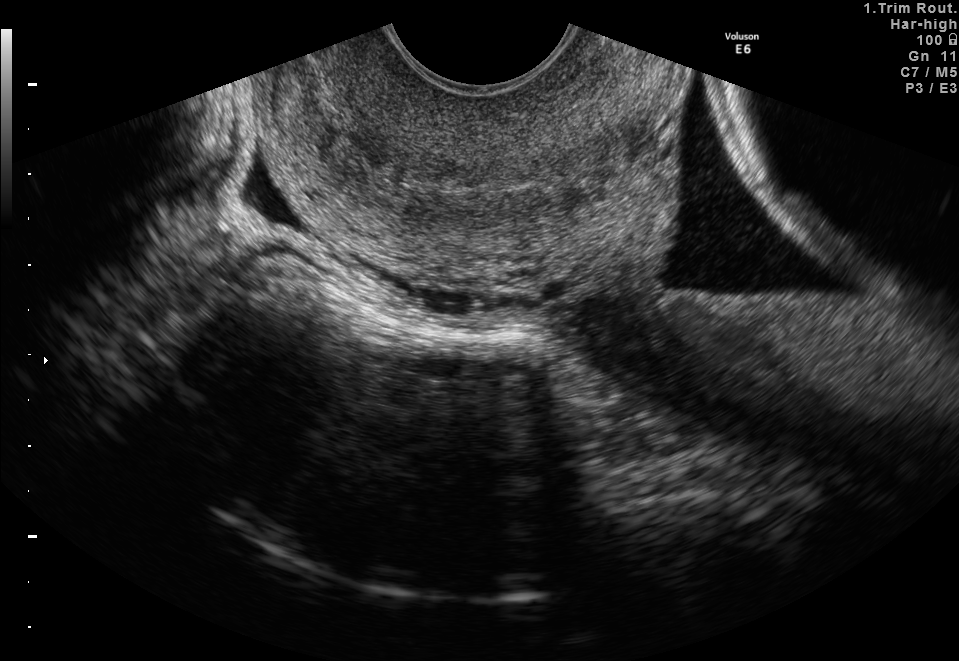
This is a 2D ultrasound frame. Does it show fetal abdomen, fetal brain, fetal femur, fetal thorax, maternal cervix, or other? If it's fetal brain and one of the three standard brain planes (trans-thalamic, trans-cerebellum, trans-ventricular), name which.

Maternal cervix